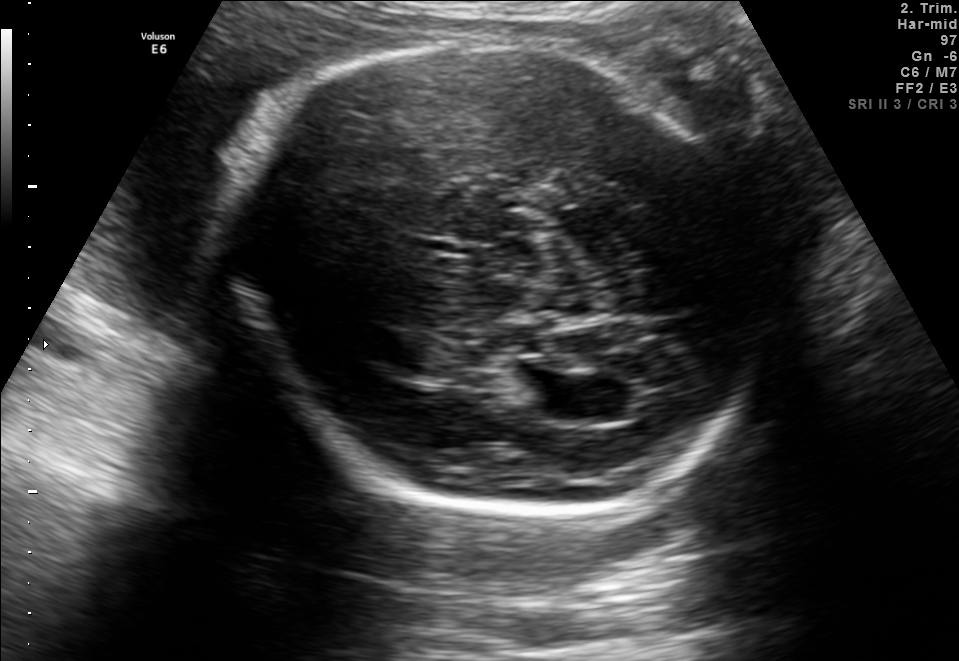
Classify this ultrasound image as one of these — fetal abdomen, fetal brain, fetal femur, fetal thorax, maternal cervix, or other. If it's fetal brain and one of the three standard brain planes (trans-thalamic, trans-cerebellum, trans-ventricular), name which.

Fetal brain (trans-ventricular plane)